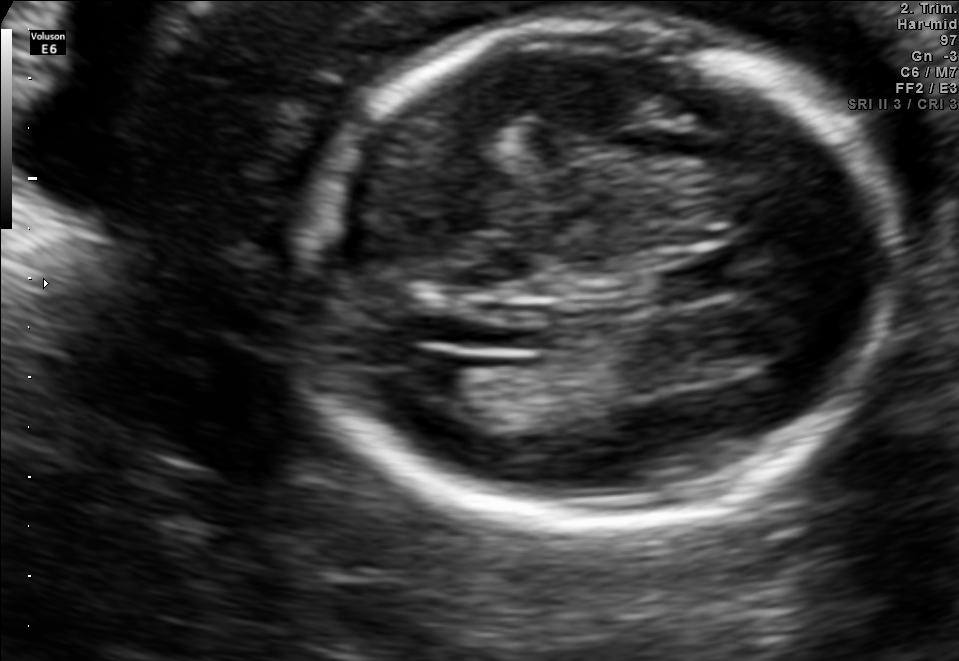
Fetal brain, trans-ventricular plane. Locate the fetal head.

Head: [285,10,914,539]